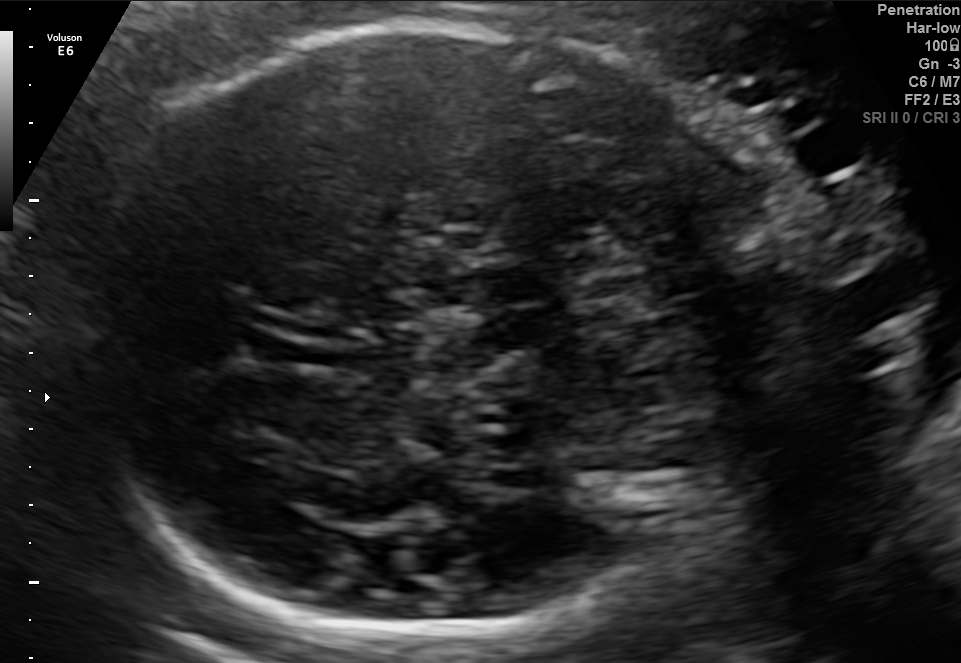
In this fetal brain, trans-thalamic plane, give the bounding box of the fetal head.

[74,25,775,640]